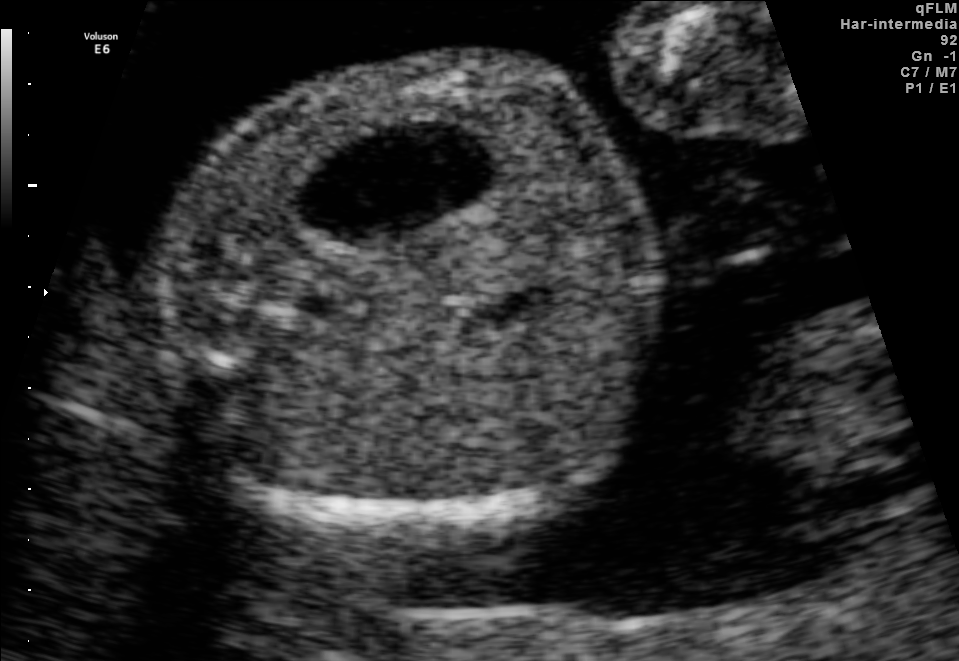
Classify this ultrasound image as one of these — fetal abdomen, fetal brain, fetal femur, fetal thorax, maternal cervix, or other. If it's fetal brain and one of the three standard brain planes (trans-thalamic, trans-cerebellum, trans-ventricular), name which.

Fetal abdomen